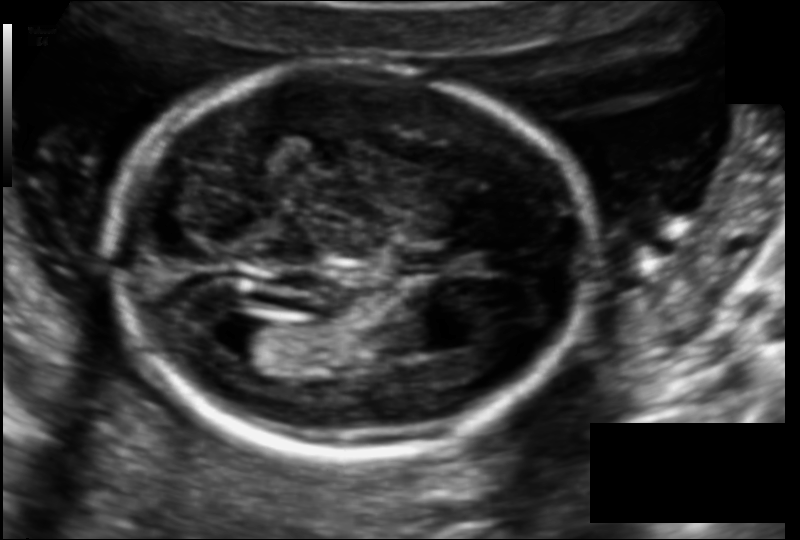
Fetal head ultrasound. Image width: 91.5 mm. Where is the fetal head?

Head bounding box: [111,63,594,454]